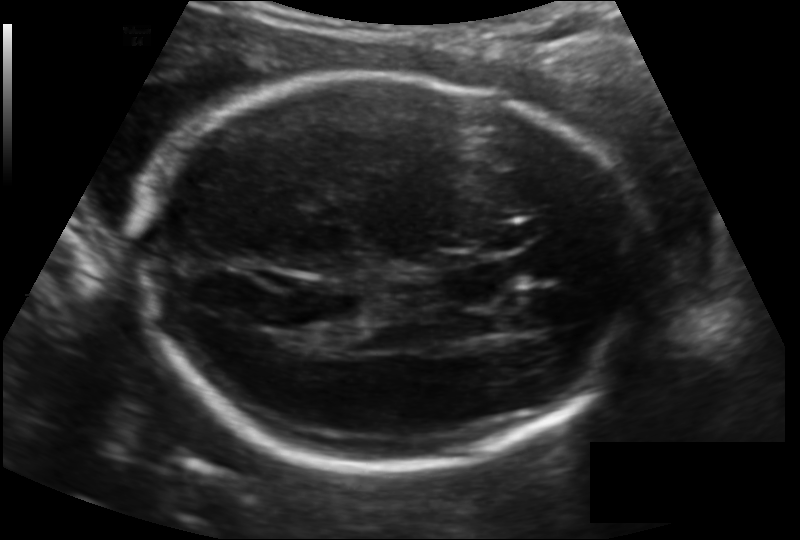
Fetal head ultrasound. Image width: 118.2 mm. Locate the fetal head.

Head: [141,76,641,469]